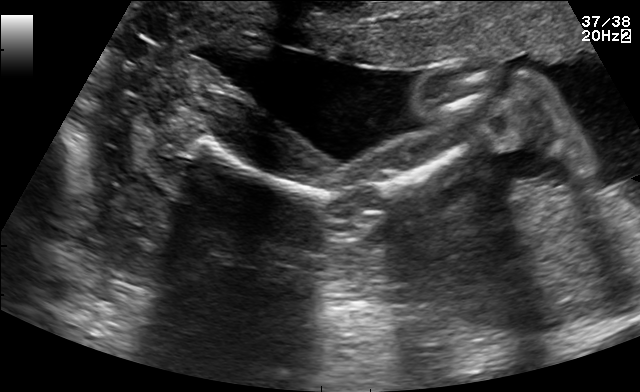
Classify this ultrasound image as one of these — fetal abdomen, fetal brain, fetal femur, fetal thorax, maternal cervix, or other. If it's fetal brain and one of the three standard brain planes (trans-thalamic, trans-cerebellum, trans-ventricular), name which.

Fetal femur